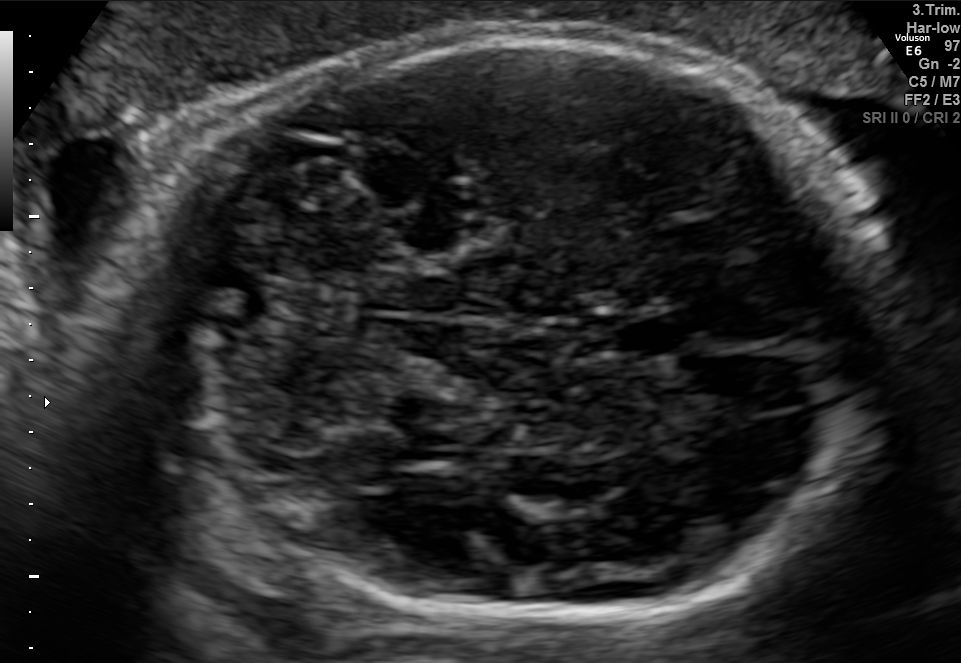
Fetal brain, trans-cerebellum plane. Locate the fetal head.

Head: [124,35,899,626]